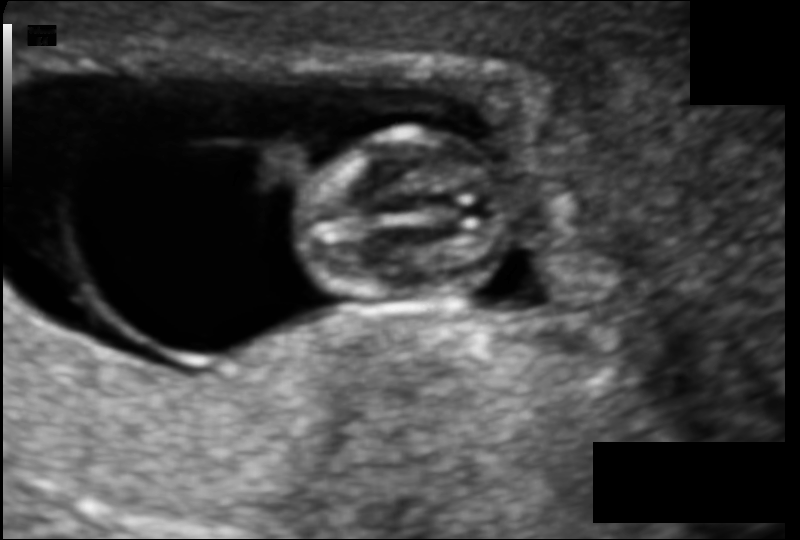
Fetal head ultrasound. Image width: 71.7 mm. Where is the fetal head?

Head bounding box: [289,132,512,304]